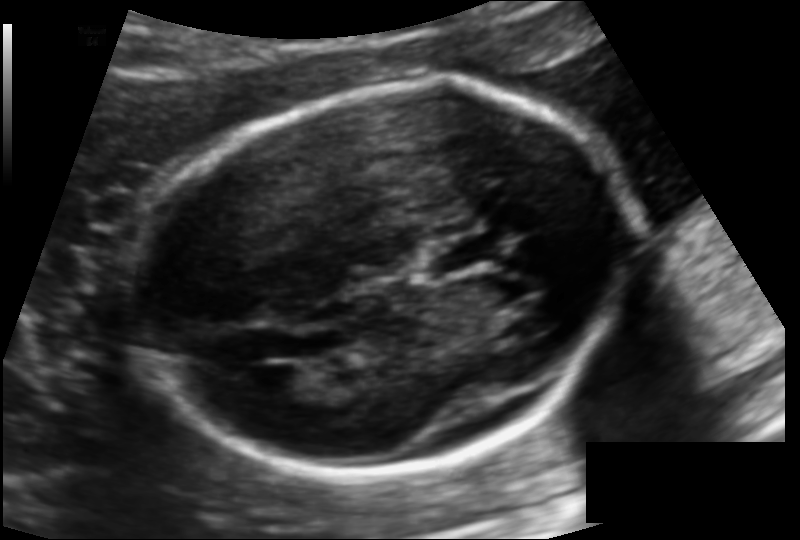
Fetal head ultrasound. Image width: 99.2 mm. Locate the cavum septum pellucidum.

CSP: [416,228,503,284]